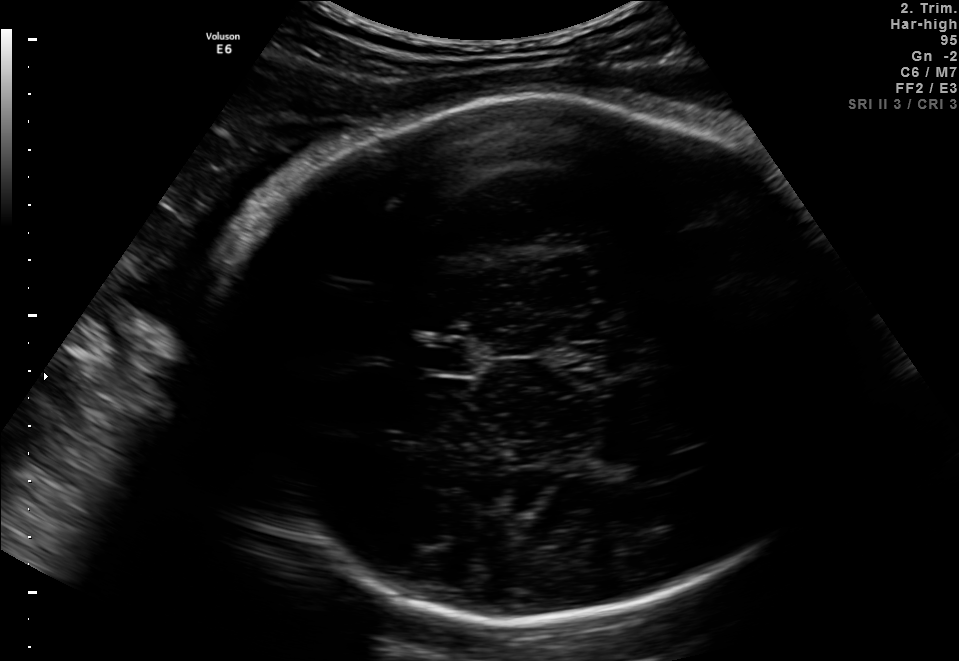
Fetal brain, trans-thalamic plane. Where is the lateral ventricle?

Lateral ventricle bounding box: [611,452,686,493]